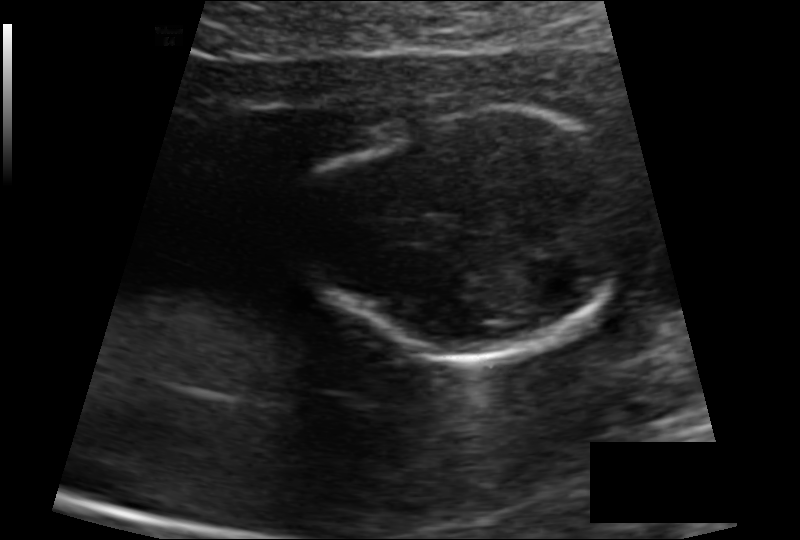
From this fetal ultrasound, estimate the head circumference (image width 87.9 mm).

Head circumference: 102.8 mm.